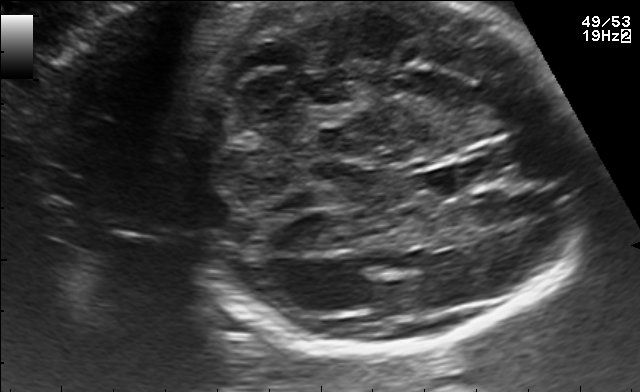
Fetal brain, trans-cerebellum plane. Where is the fetal head?

Head bounding box: [176,1,581,352]